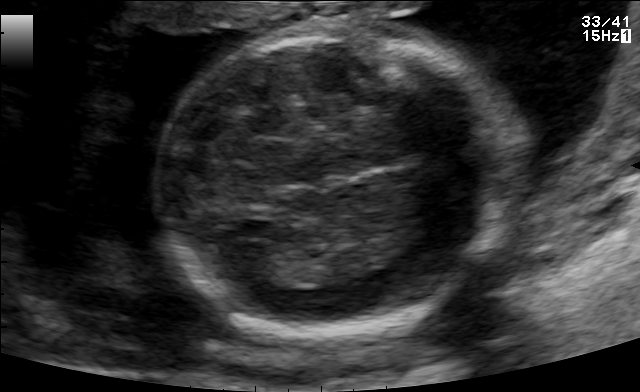
Fetal brain, trans-thalamic plane. Where is the fetal head?

Head bounding box: [163,27,503,337]